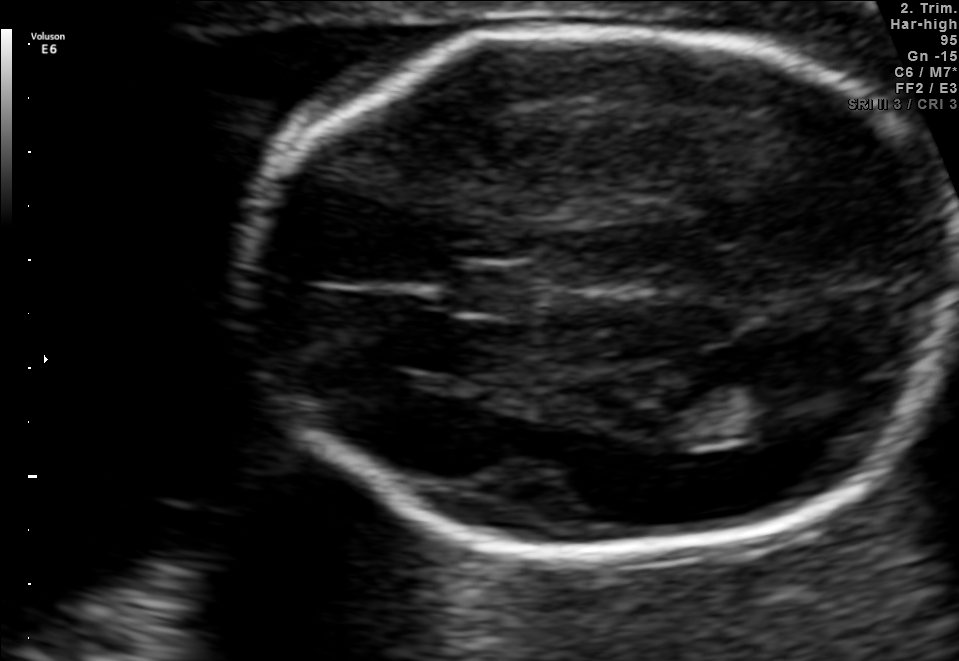
Fetal brain, trans-thalamic plane. Give [x1,y1,x2,y2] bounding boxes for each visible structure among: fetal head, CSP, LV.

Head: [240,29,958,552]
CSP: [453,265,531,313]
Lateral ventricle: [723,362,840,444]